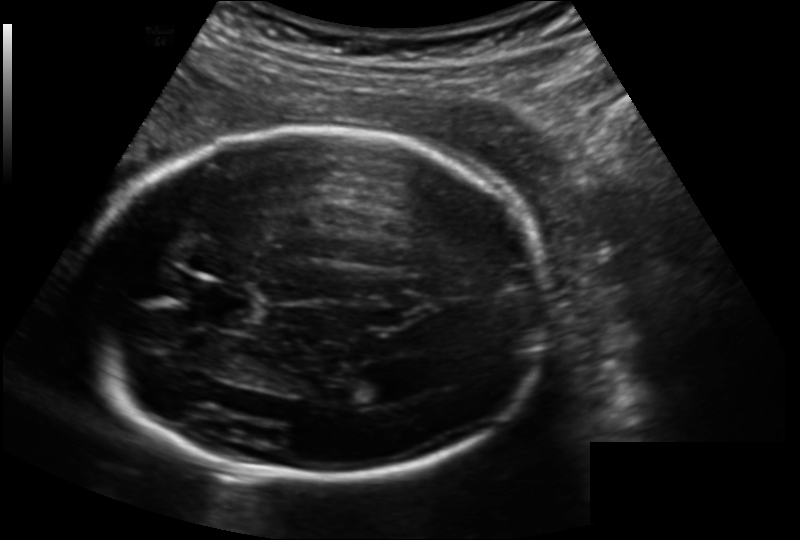
In this fetal head ultrasound, give the bounding box of the lateral ventricle. Image width: 130.8 mm.

[347,367,402,410]